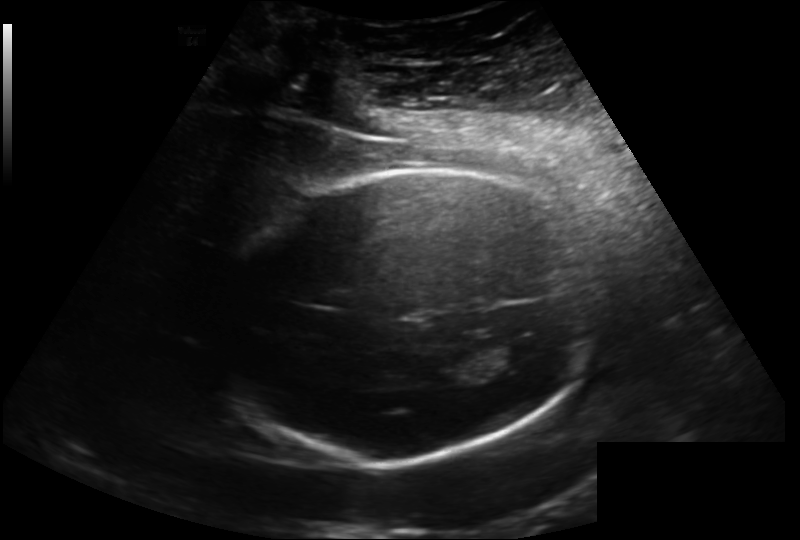
Fetal head ultrasound. Image width: 161.6 mm. Give [x1,y1,x2,y2] bounding boxes for each visible structure among: fetal head, CSP, LV.

Head: [208,171,606,461]
Lateral ventricle: [488,332,551,378]